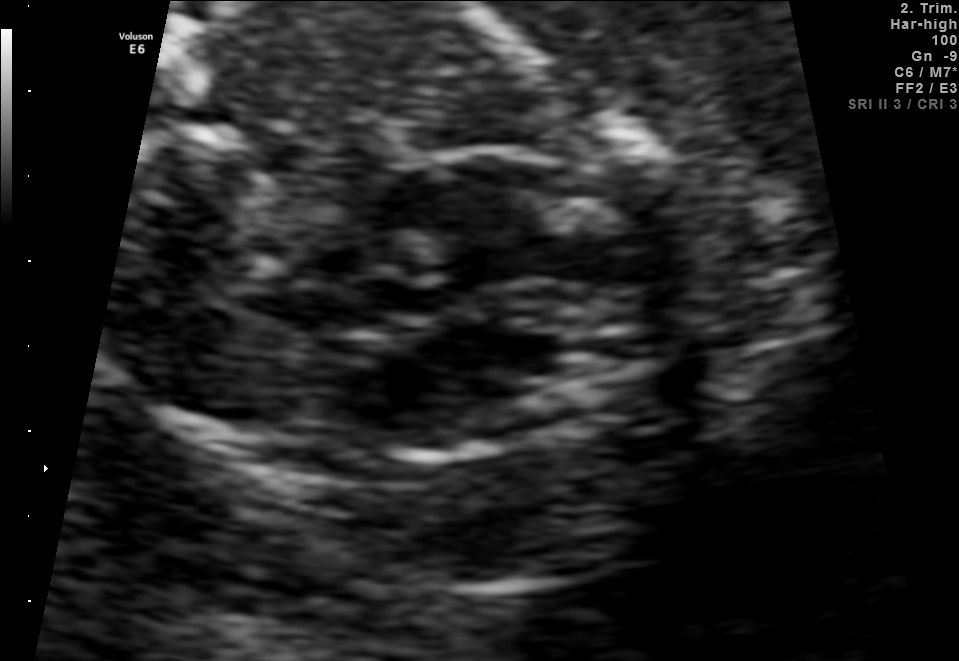
Identify the standard plane in this ultrasound image: fetal abdomen, fetal brain, fetal femur, fetal thorax, maternal cervix, or other. If it's fetal brain and one of the three standard brain planes (trans-thalamic, trans-cerebellum, trans-ventricular), name which.

Other